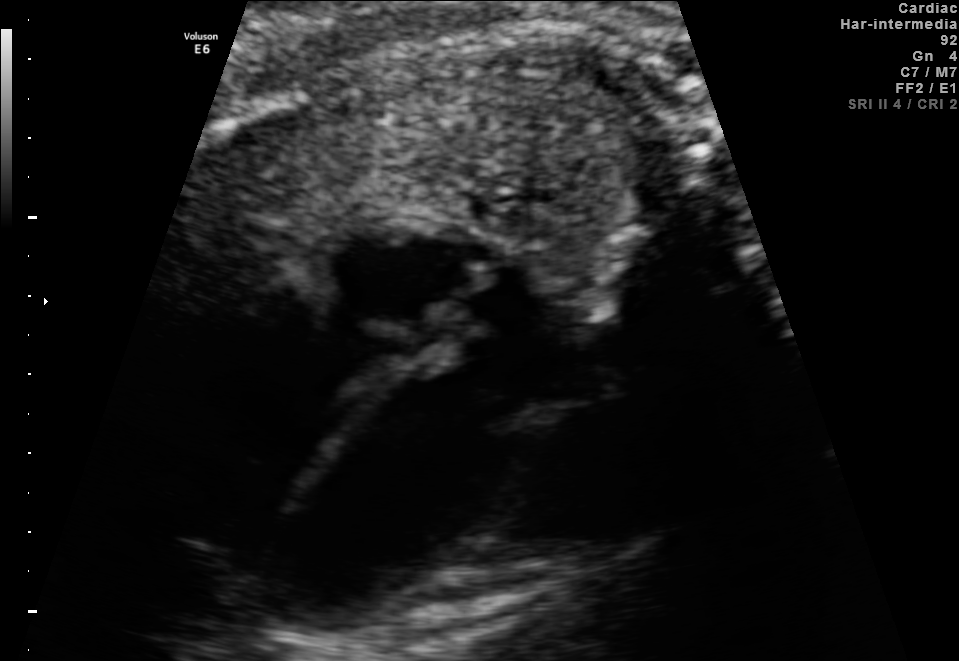
Which standard ultrasound plane is shown: fetal abdomen, fetal brain, fetal femur, fetal thorax, maternal cervix, or other? If it's fetal brain and one of the three standard brain planes (trans-thalamic, trans-cerebellum, trans-ventricular), name which.

Fetal thorax